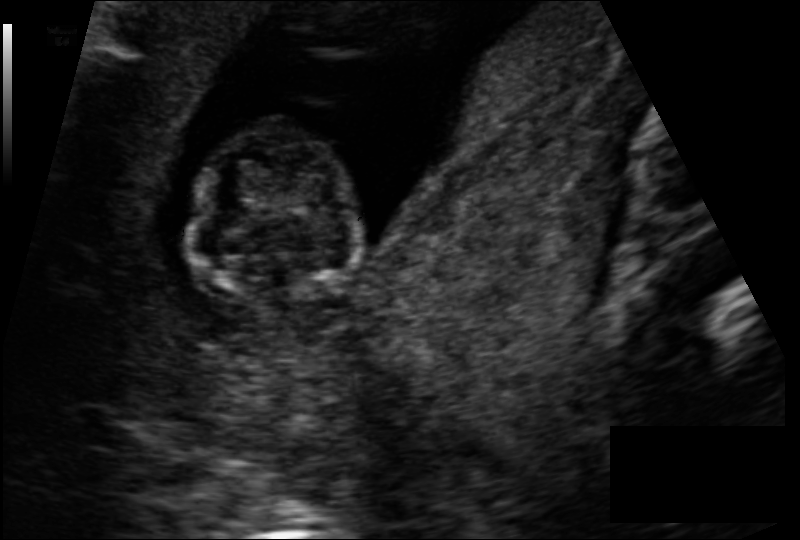
Estimate the fetal head circumference from this 2D ultrasound. Image width: 90.4 mm.

Head circumference: 67.3 mm.